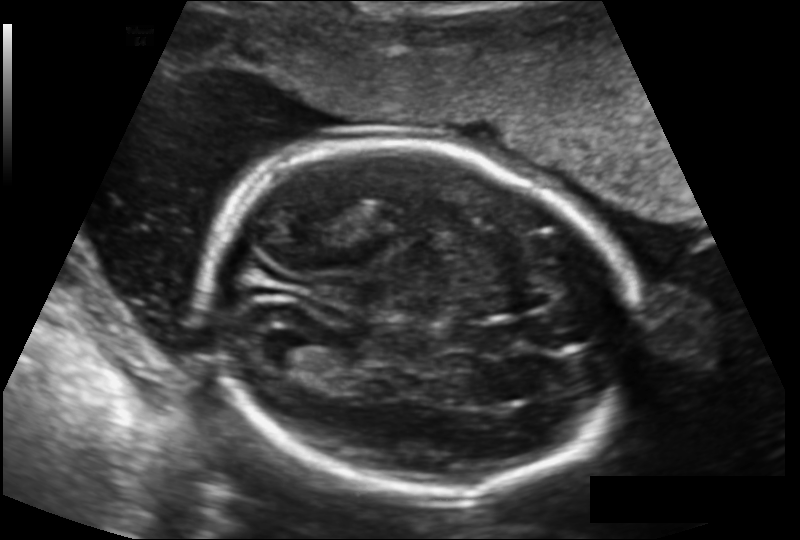
Fetal head ultrasound. Image width: 114.2 mm. Locate the fetal head.

Head: [204,141,634,495]